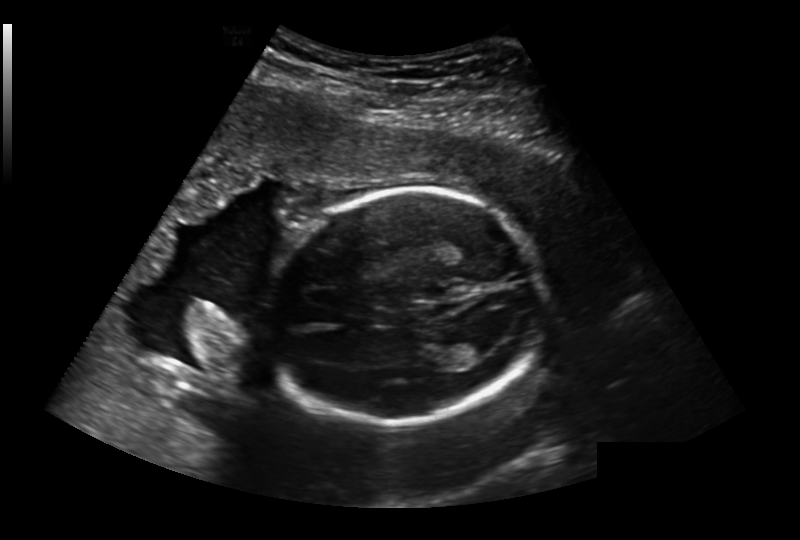
Fetal head ultrasound. Image width: 188.7 mm. Locate the fetal head and, if visible, the cavum septum pellucidum (CSP) and lateral ventricle (LV). Give bounding boxes as [x1,y1,x2,y2].

Head: [264,190,541,425]
Lateral ventricle: [444,323,499,370]